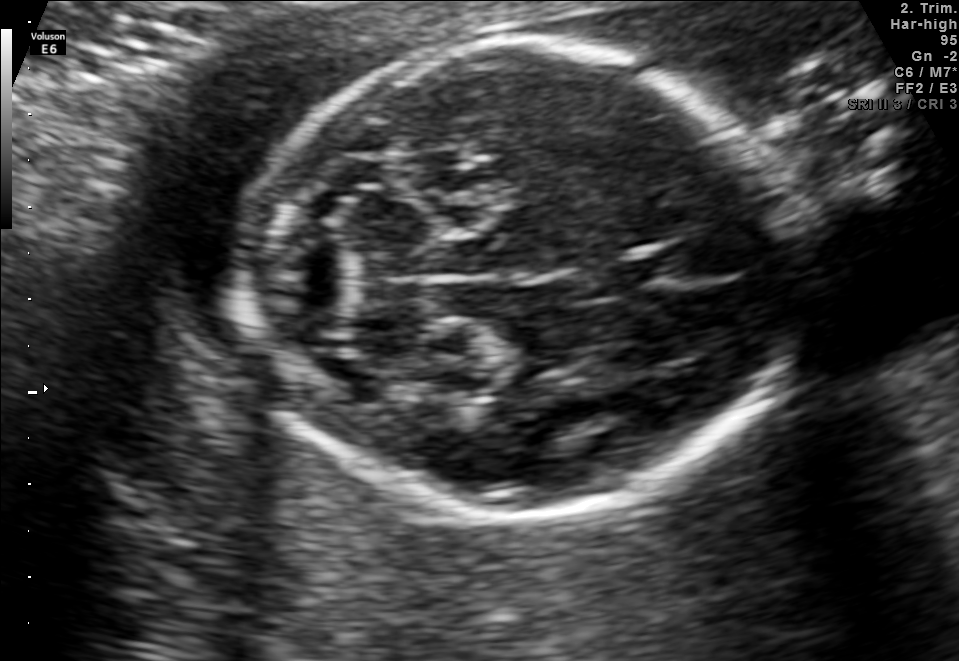
In this fetal brain, trans-cerebellum plane, give the bounding box of the cavum septum pellucidum.

[582,250,660,302]